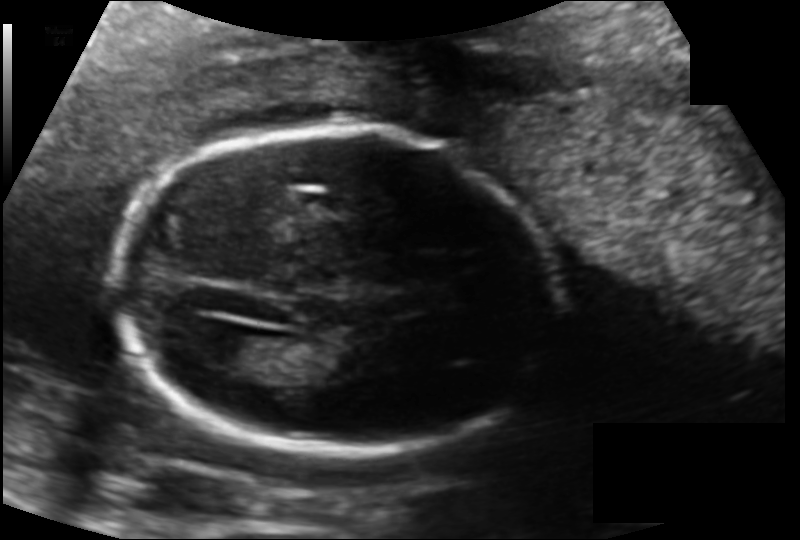
In this fetal head ultrasound, give the bounding box of the fetal head. Image width: 107.0 mm.

[115,127,556,453]